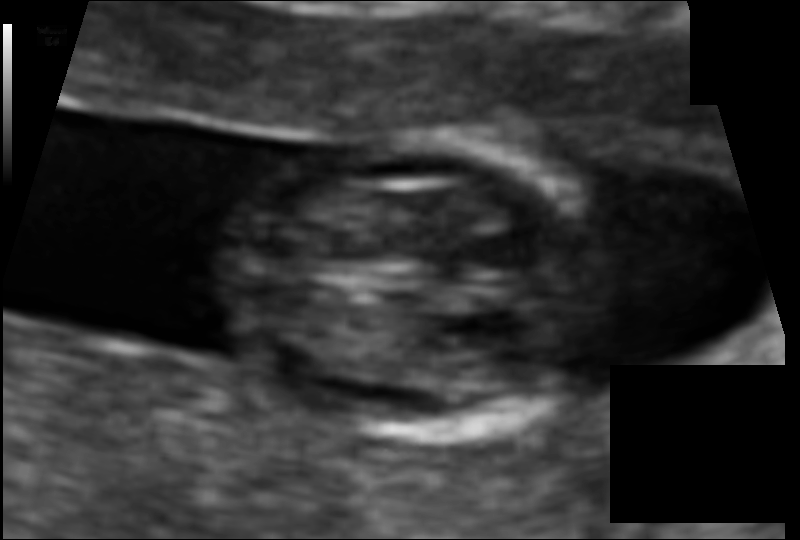
Measure the fetal head circumference shown in this ultrasound image. Image width: 53.7 mm.

Head circumference: 76.8 mm.